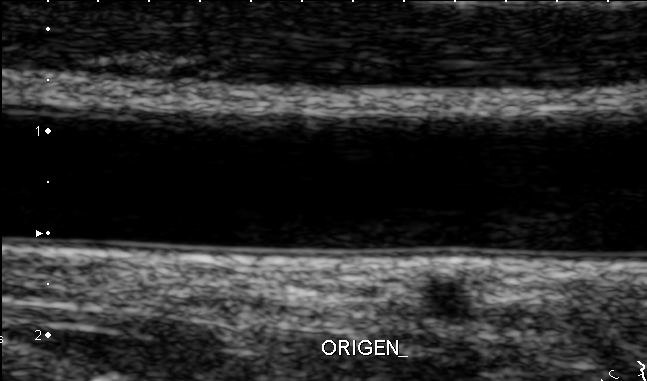
This is a 2D ultrasound frame. Does it show fetal abdomen, fetal brain, fetal femur, fetal thorax, maternal cervix, or other? If it's fetal brain and one of the three standard brain planes (trans-thalamic, trans-cerebellum, trans-ventricular), name which.

Other